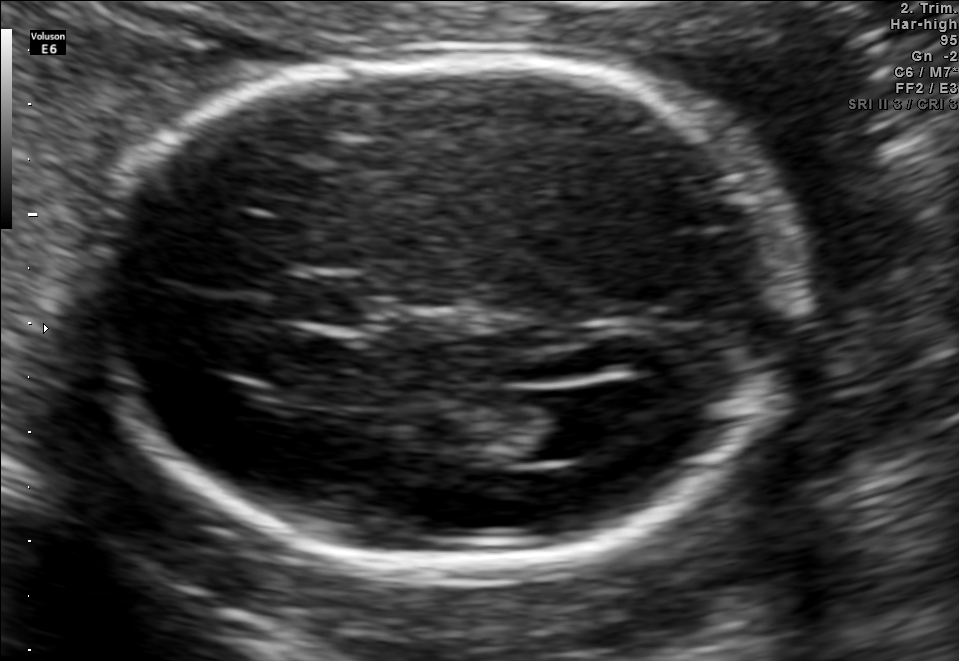
Fetal brain, trans-ventricular plane. Where is the fetal head?

Head bounding box: [78,45,819,578]